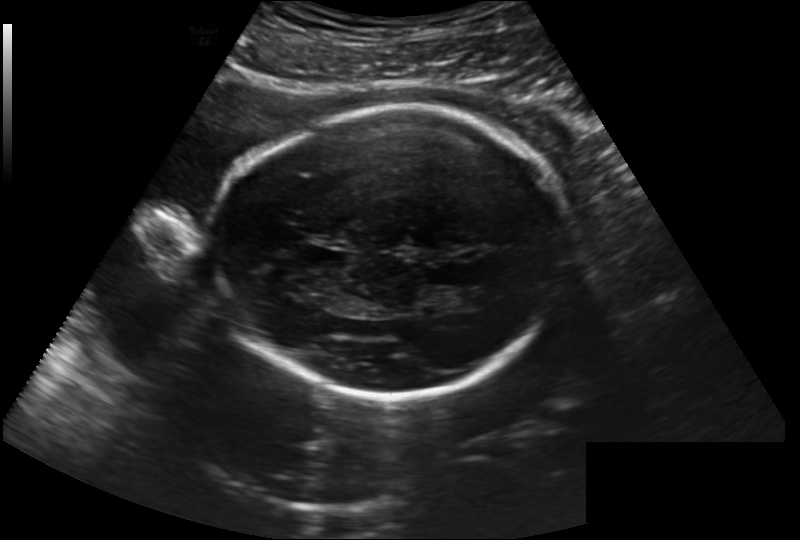
In this fetal head ultrasound, give the bounding box of the fetal head. Image width: 177.2 mm.

[214,107,568,399]